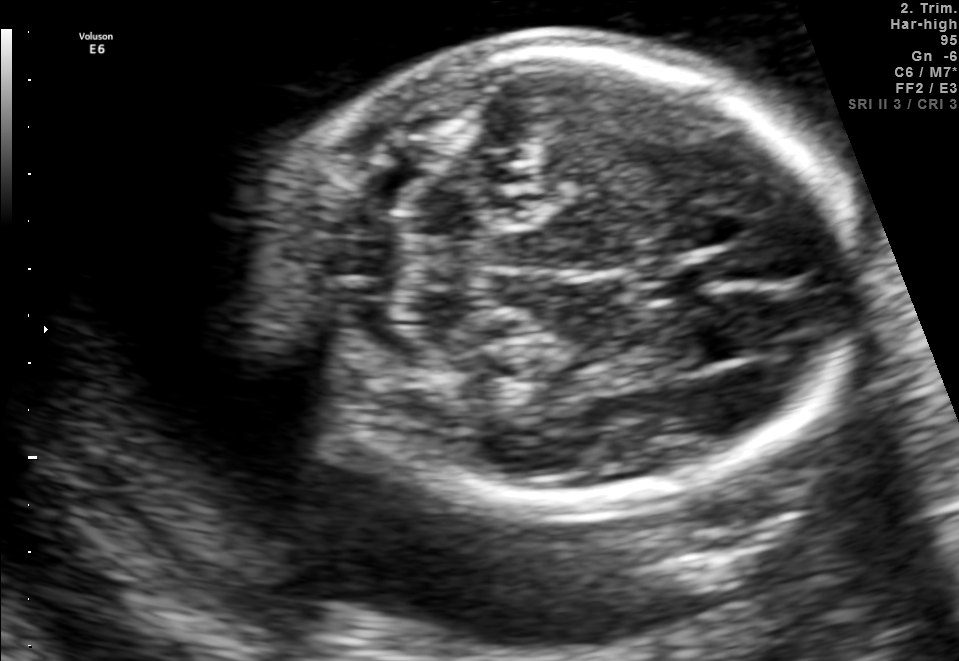
In this fetal brain, trans-cerebellum plane, give the bounding box of the fetal head.

[253,43,862,498]